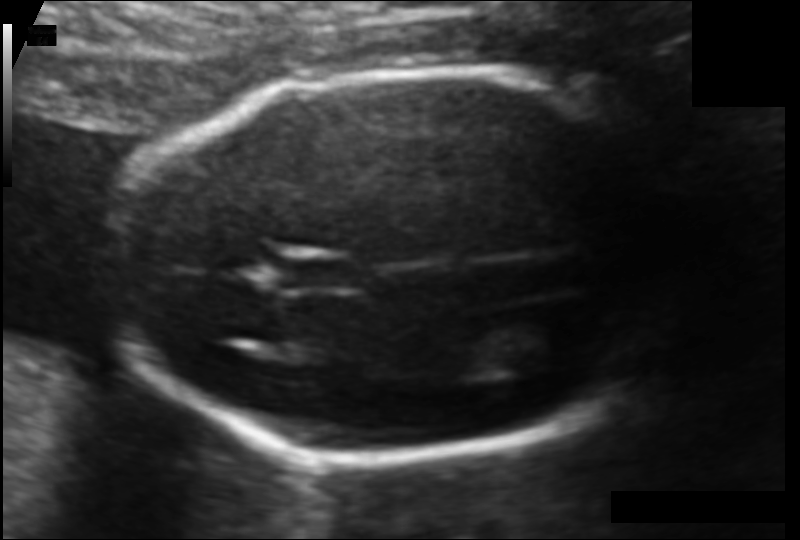
From this fetal ultrasound, estimate the head circumference (image width 82.3 mm).

Head circumference: 159.6 mm.